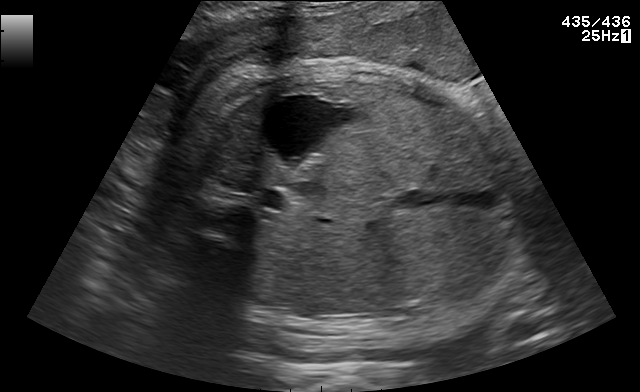
Classify this ultrasound image as one of these — fetal abdomen, fetal brain, fetal femur, fetal thorax, maternal cervix, or other. If it's fetal brain and one of the three standard brain planes (trans-thalamic, trans-cerebellum, trans-ventricular), name which.

Fetal abdomen